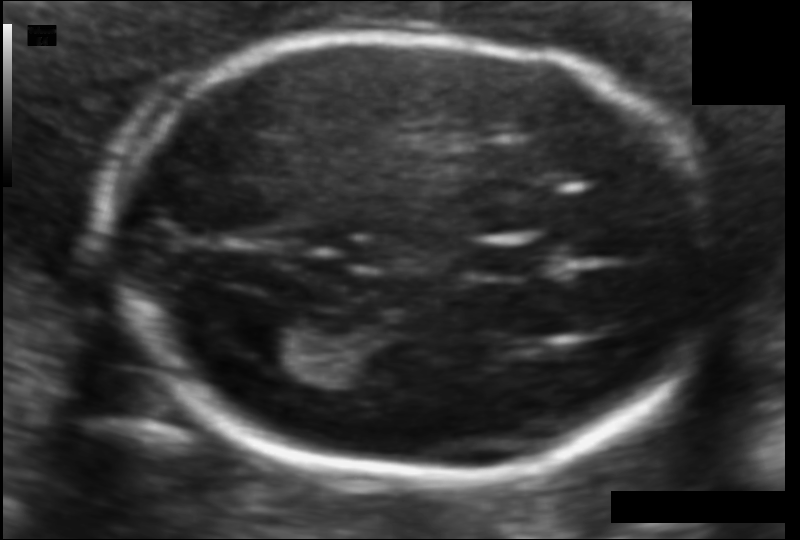
Estimate the fetal head circumference from this 2D ultrasound. Image width: 75.5 mm.

Head circumference: 163.1 mm.